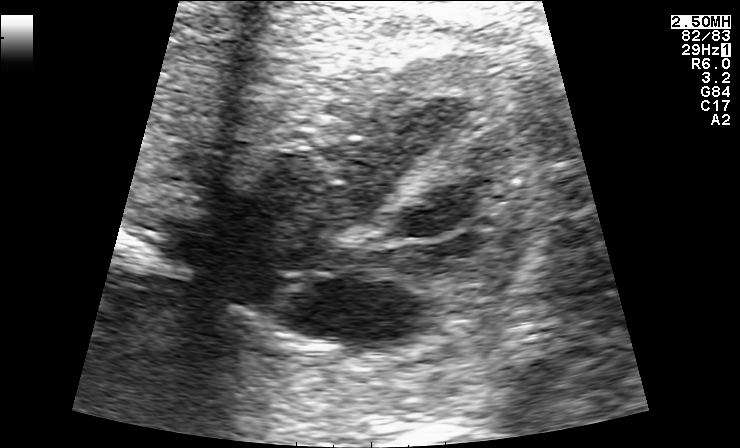
Identify the standard plane in this ultrasound image: fetal abdomen, fetal brain, fetal femur, fetal thorax, maternal cervix, or other. If it's fetal brain and one of the three standard brain planes (trans-thalamic, trans-cerebellum, trans-ventricular), name which.

Fetal thorax